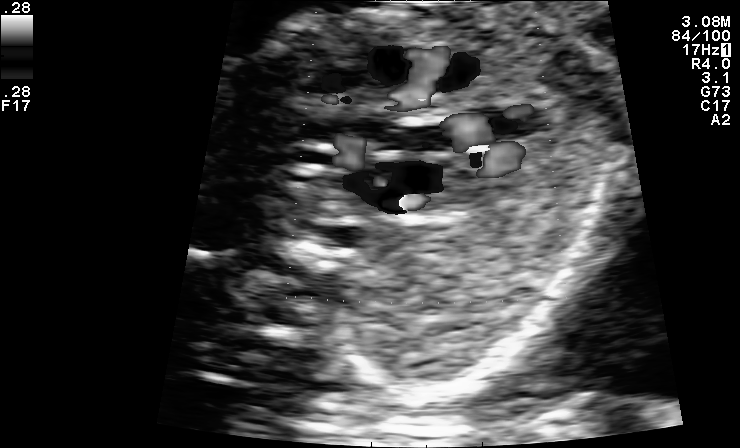
This is a 2D ultrasound frame. Does it show fetal abdomen, fetal brain, fetal femur, fetal thorax, maternal cervix, or other? If it's fetal brain and one of the three standard brain planes (trans-thalamic, trans-cerebellum, trans-ventricular), name which.

Other